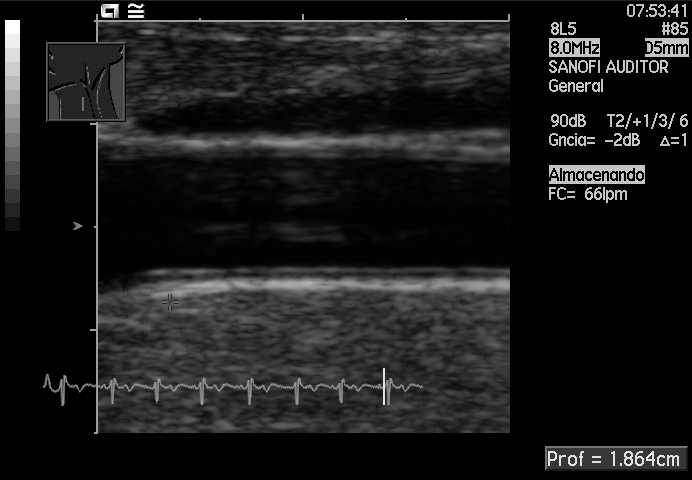
Identify the standard plane in this ultrasound image: fetal abdomen, fetal brain, fetal femur, fetal thorax, maternal cervix, or other. If it's fetal brain and one of the three standard brain planes (trans-thalamic, trans-cerebellum, trans-ventricular), name which.

Other